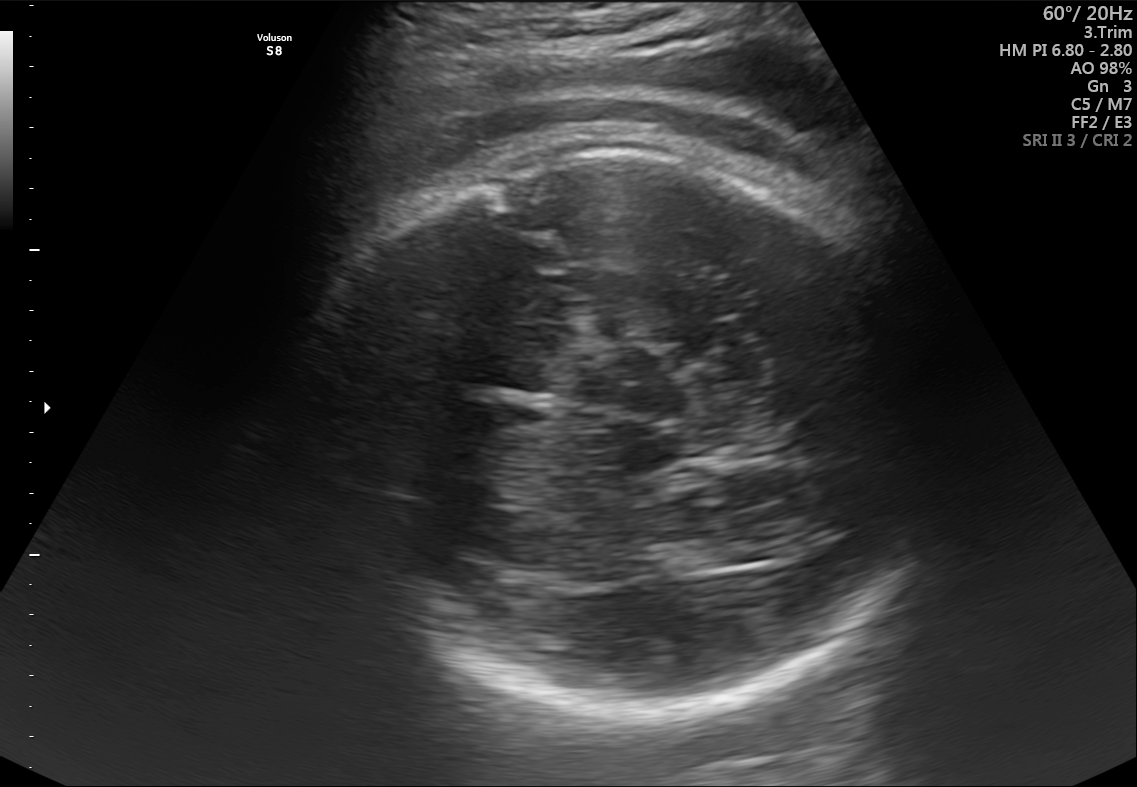
In this fetal brain, trans-thalamic plane, give bounding boxes for the head outline, cavum septum pellucidum (CSP), and lateral ventricle (LV), where visible.

Head: [293,140,963,725]